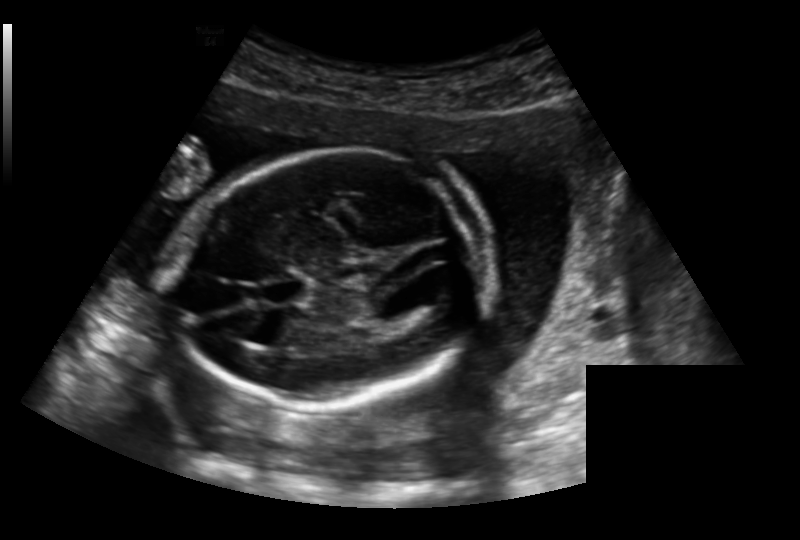
From this fetal ultrasound, estimate the head circumference (image width 152.5 mm).

Head circumference: 171.8 mm.